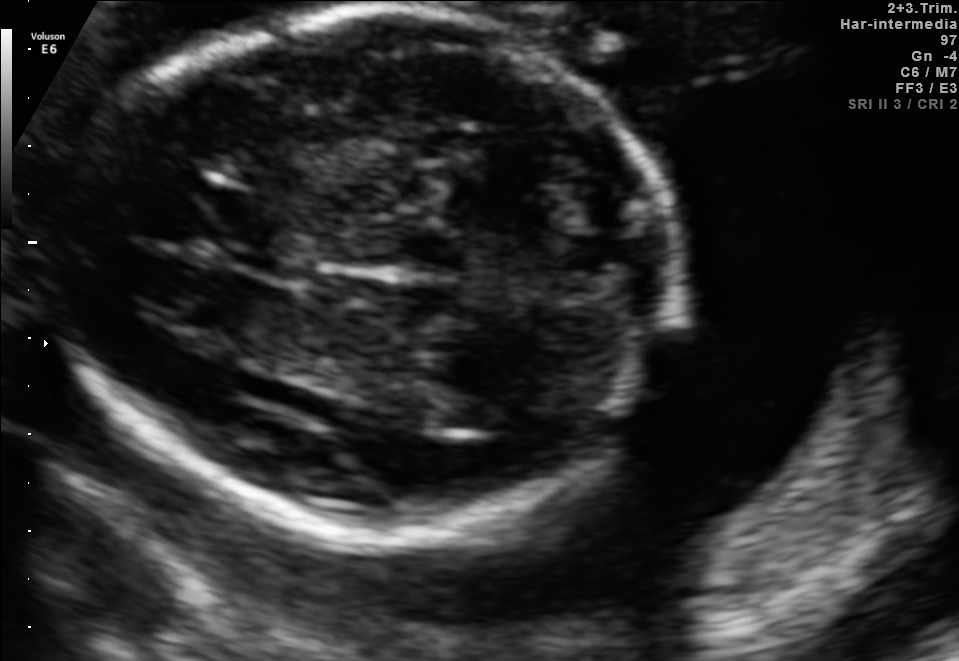
Fetal brain, trans-thalamic plane. Give [x1,y1,x2,y2] bounding boxes for each visible structure among: fetal head, CSP, LV.

Head: [41,11,704,520]
CSP: [187,183,316,279]
Lateral ventricle: [434,396,515,435]